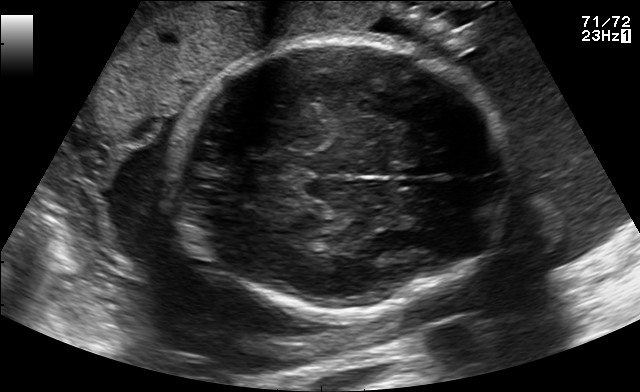
Fetal brain, trans-thalamic plane. Locate the fetal head and, if visible, the cavum septum pellucidum (CSP) and lateral ventricle (LV). Give bounding boxes as [x1,y1,x2,y2].

Head: [174,41,509,313]